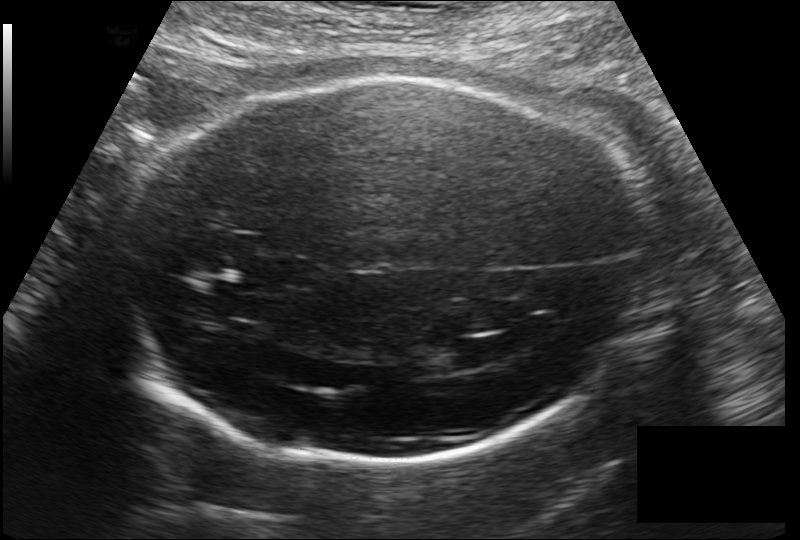
Fetal head ultrasound. Image width: 142.0 mm. Locate the fetal head and, if visible, the cavum septum pellucidum (CSP) and lateral ventricle (LV). Give bounding boxes as [x1,y1,x2,y2].

Head: [123,78,653,464]